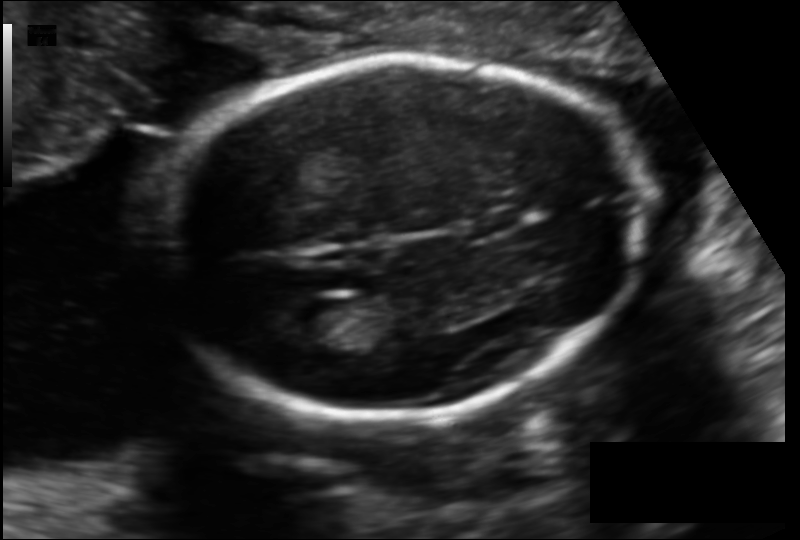
In this fetal head ultrasound, give the bounding box of the lateral ventricle. Image width: 102.8 mm.

[279,299,344,342]